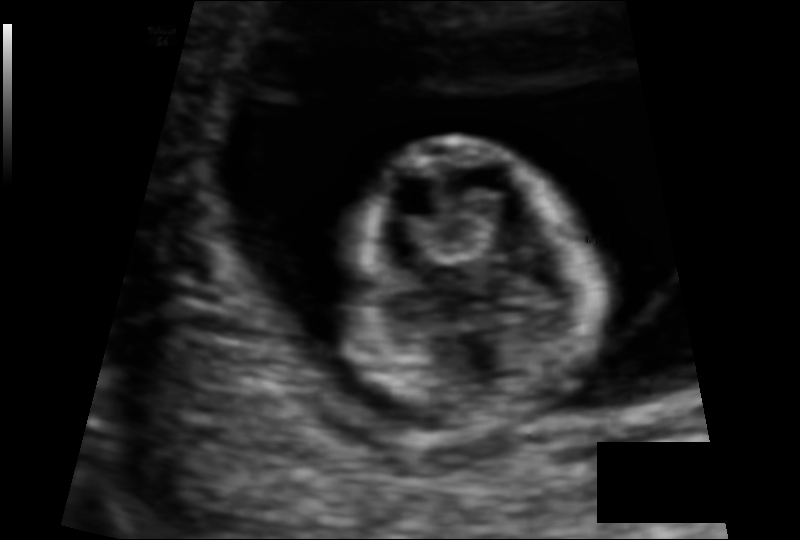
Fetal head ultrasound. Image width: 70.2 mm. Give [x1,y1,x2,y2] bounding boxes for each visible structure among: fetal head, CSP, LV.

Head: [349,138,596,428]